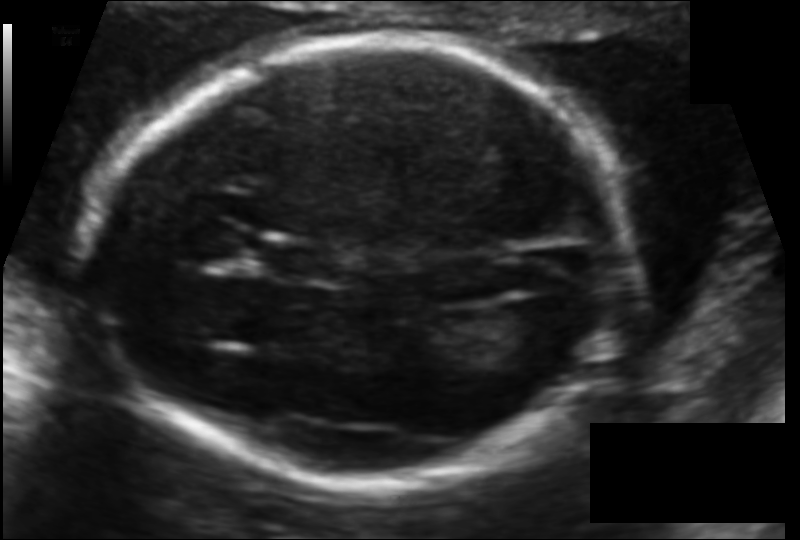
Fetal head ultrasound. Image width: 85.1 mm. Locate the cavum septum pellucidum.

CSP: [267,244,331,281]